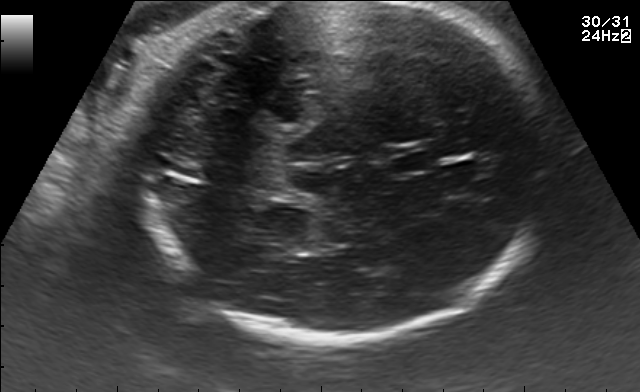
Fetal brain, trans-thalamic plane. Where is the cavum septum pellucidum?

CSP bounding box: [391,150,439,175]